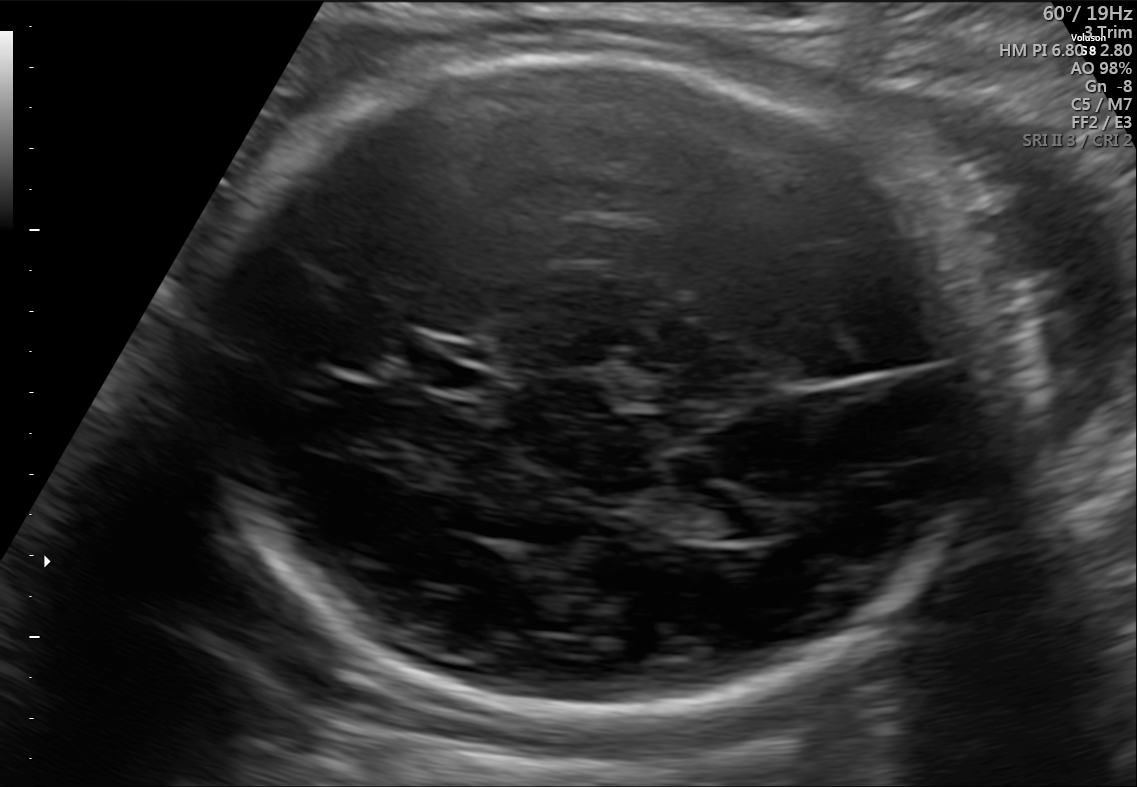
Fetal brain, trans-ventricular plane. Locate the fetal head and, if visible, the cavum septum pellucidum (CSP) and lateral ventricle (LV). Give bounding boxes as [x1,y1,x2,y2].

Head: [173,51,988,736]
CSP: [393,328,498,402]
Lateral ventricle: [703,506,782,540]